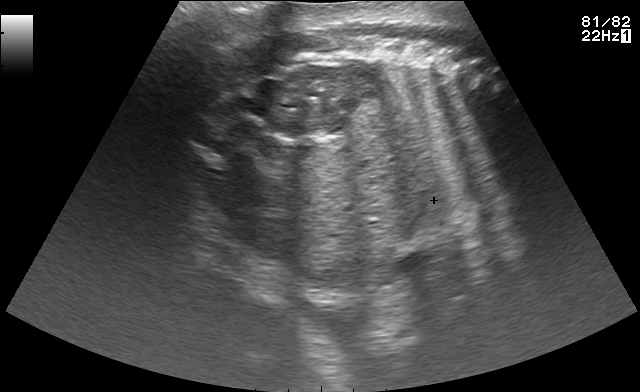
Classify this ultrasound image as one of these — fetal abdomen, fetal brain, fetal femur, fetal thorax, maternal cervix, or other. If it's fetal brain and one of the three standard brain planes (trans-thalamic, trans-cerebellum, trans-ventricular), name which.

Other